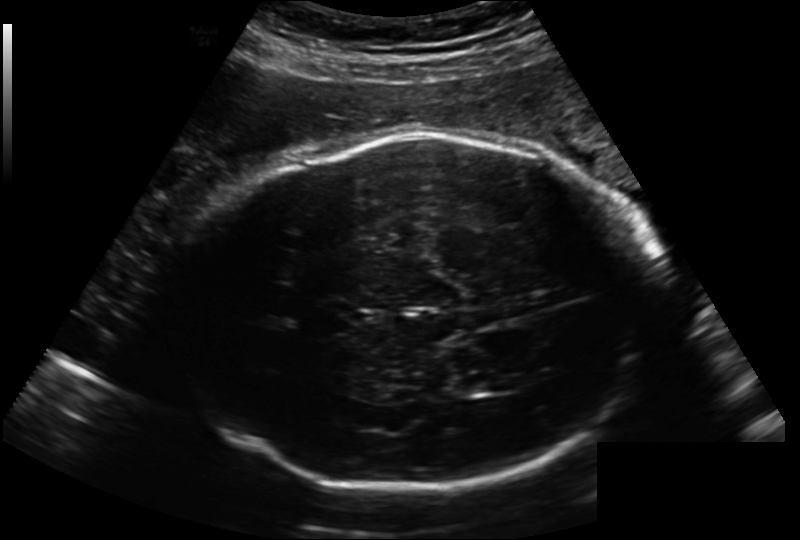
Fetal head ultrasound. Image width: 177.3 mm. Locate the lateral ventricle.

Lateral ventricle: [453,371,499,396]